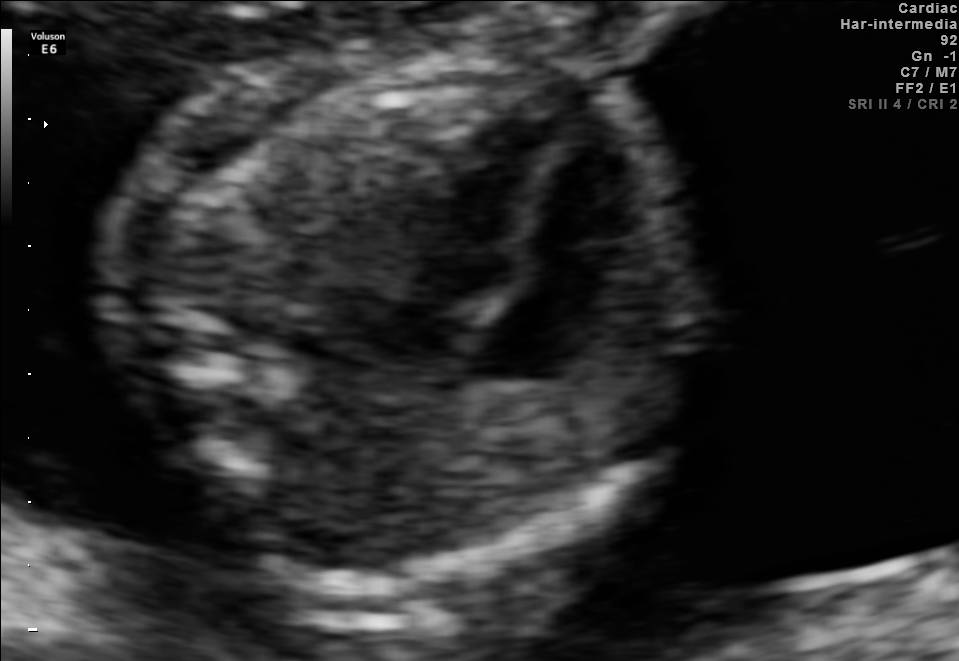
This is a 2D ultrasound frame. Does it show fetal abdomen, fetal brain, fetal femur, fetal thorax, maternal cervix, or other? If it's fetal brain and one of the three standard brain planes (trans-thalamic, trans-cerebellum, trans-ventricular), name which.

Fetal thorax